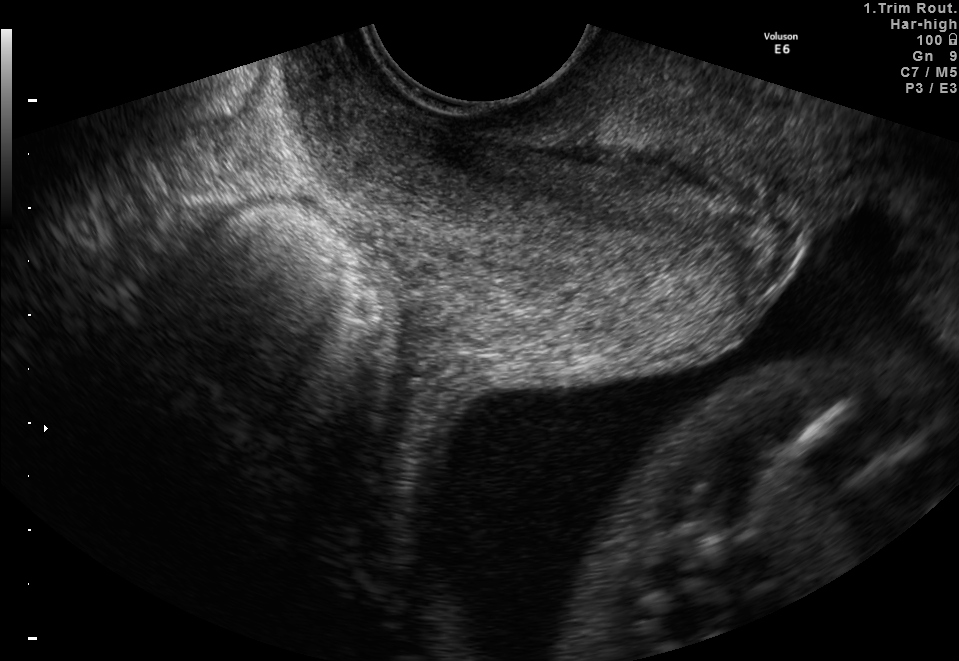
This is a 2D ultrasound frame. Does it show fetal abdomen, fetal brain, fetal femur, fetal thorax, maternal cervix, or other? If it's fetal brain and one of the three standard brain planes (trans-thalamic, trans-cerebellum, trans-ventricular), name which.

Maternal cervix